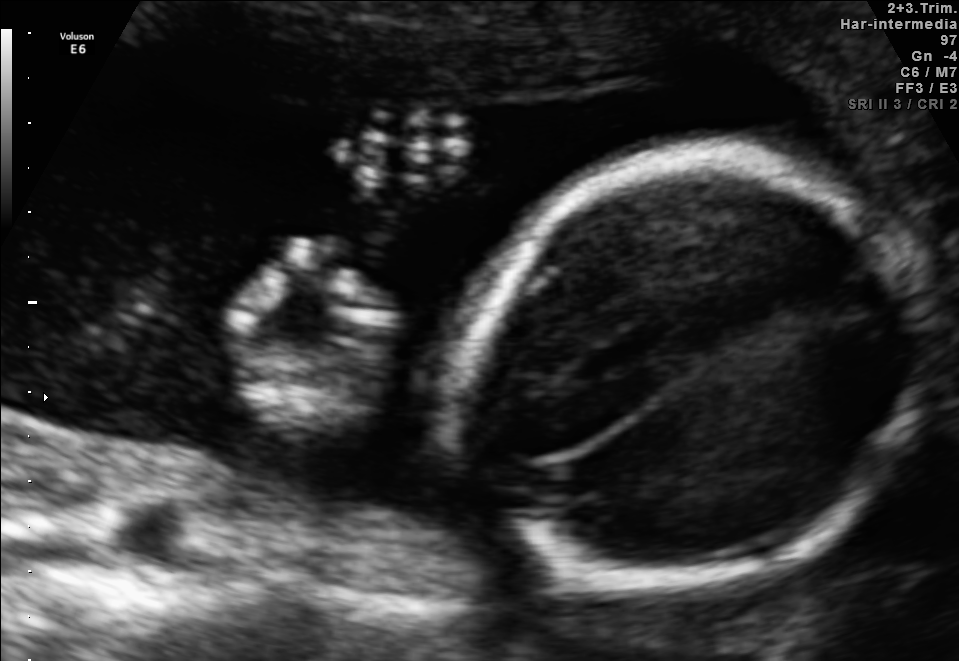
Identify the standard plane in this ultrasound image: fetal abdomen, fetal brain, fetal femur, fetal thorax, maternal cervix, or other. If it's fetal brain and one of the three standard brain planes (trans-thalamic, trans-cerebellum, trans-ventricular), name which.

Fetal brain